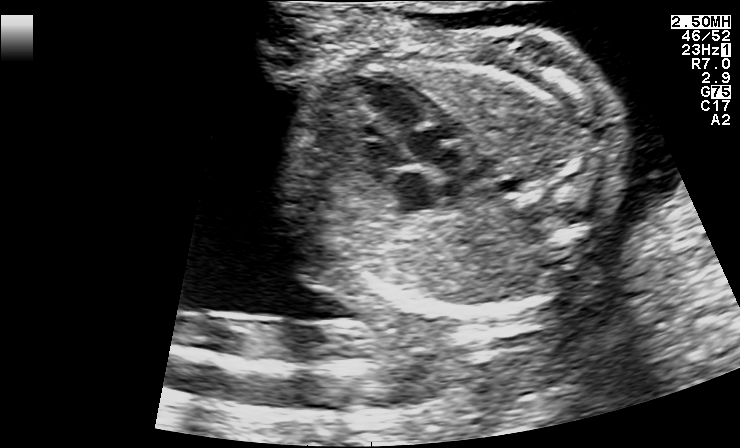
Identify the standard plane in this ultrasound image: fetal abdomen, fetal brain, fetal femur, fetal thorax, maternal cervix, or other. If it's fetal brain and one of the three standard brain planes (trans-thalamic, trans-cerebellum, trans-ventricular), name which.

Fetal thorax